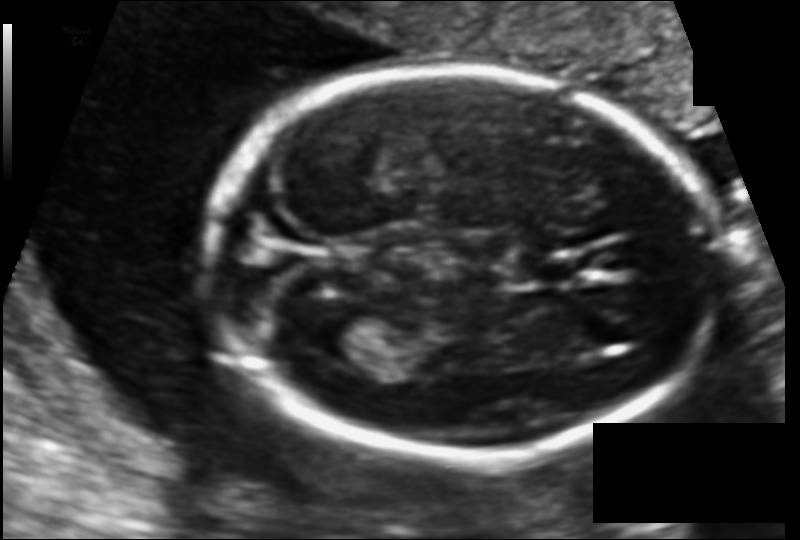
In this fetal head ultrasound, give the bounding box of the cavum septum pellucidum. Image width: 86.7 mm.

[519,254,582,287]